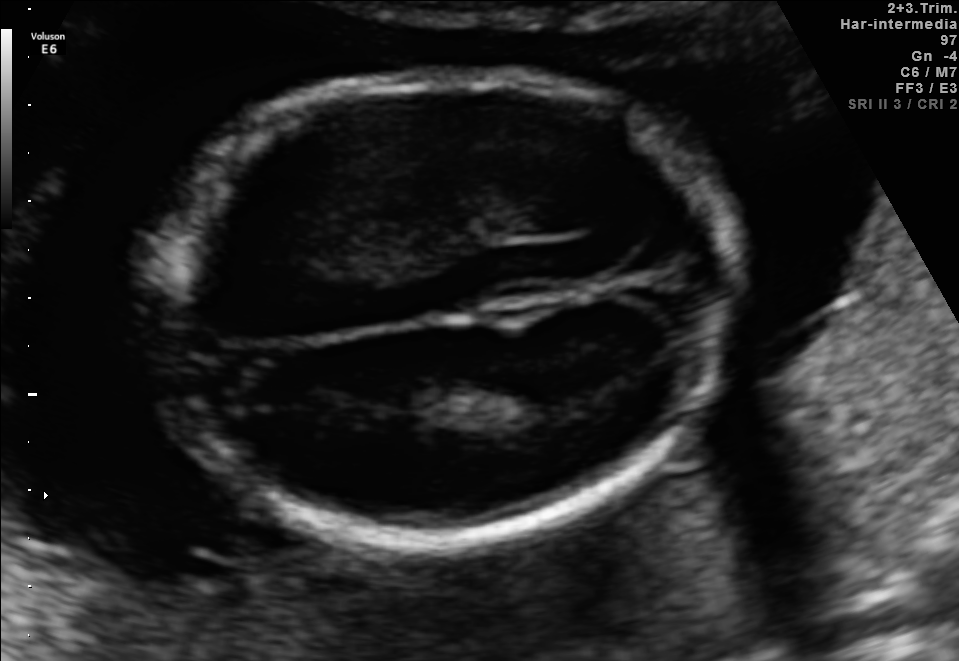
Fetal brain, trans-thalamic plane. Locate the fetal head.

Head: [150,76,735,547]